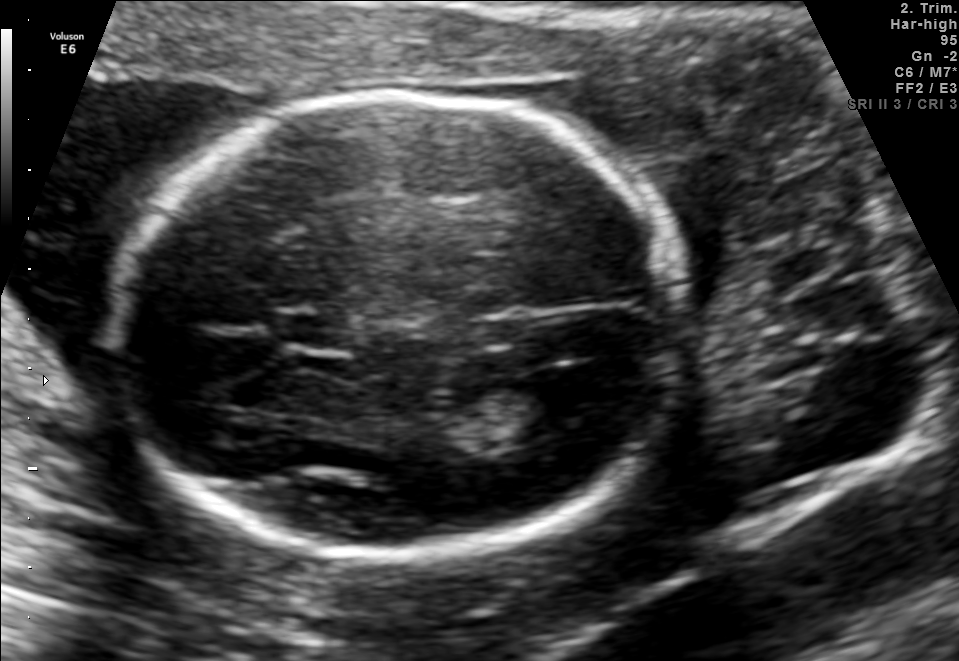
In this fetal brain, trans-ventricular plane, give the bounding box of the lateral ventricle.

[503,352,618,443]